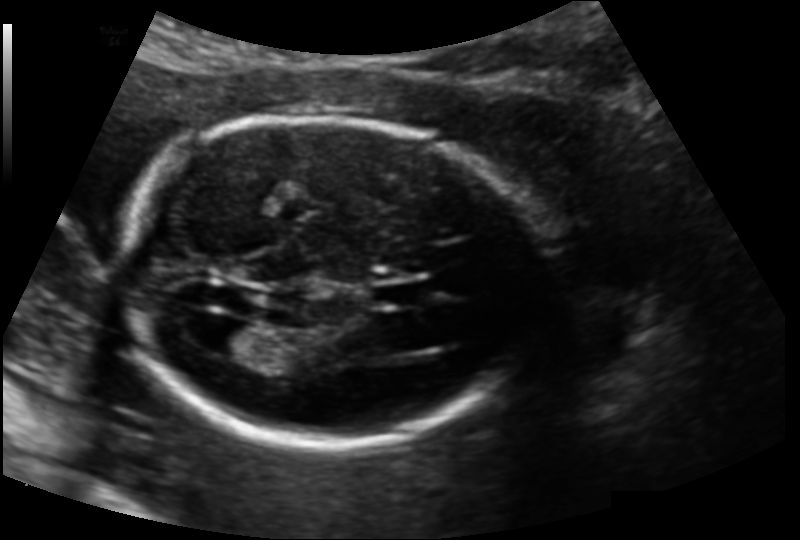
Fetal head ultrasound. Image width: 111.6 mm. Locate the fetal head and, if visible, the cavum septum pellucidum (CSP) and lateral ventricle (LV). Give bounding boxes as [x1,y1,x2,y2].

Head: [117,118,536,448]
CSP: [372,277,428,311]
Lateral ventricle: [201,315,269,363]